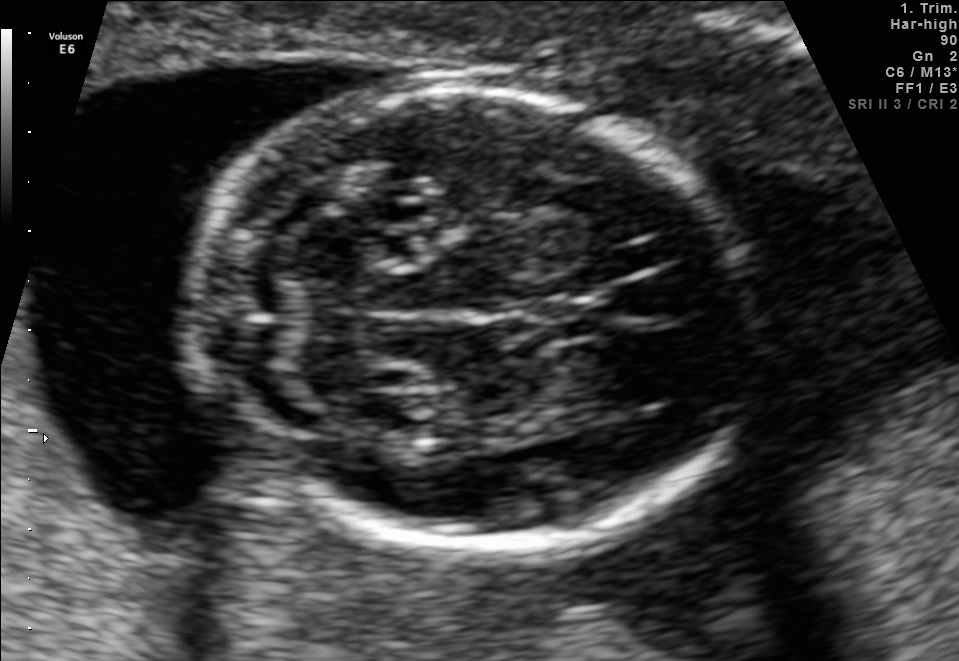
In this fetal brain, trans-cerebellum plane, give bounding boxes for the head outline, cavum septum pellucidum (CSP), and lateral ventricle (LV), where visible.

Head: [187,90,758,549]